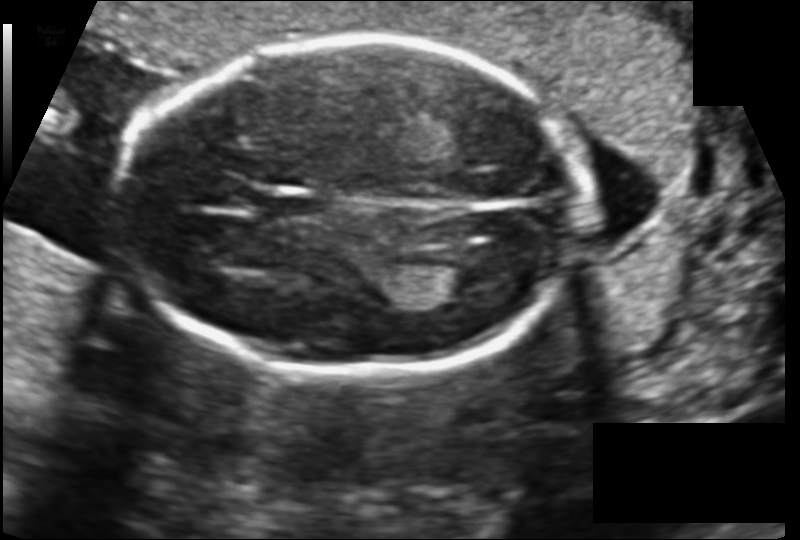
In this fetal head ultrasound, give bounding boxes for the head outline, cavum septum pellucidum (CSP), and lateral ventricle (LV), where visible. Image width: 102.7 mm.

Head: [123,38,584,378]
CSP: [263,193,326,224]
Lateral ventricle: [419,265,483,299]